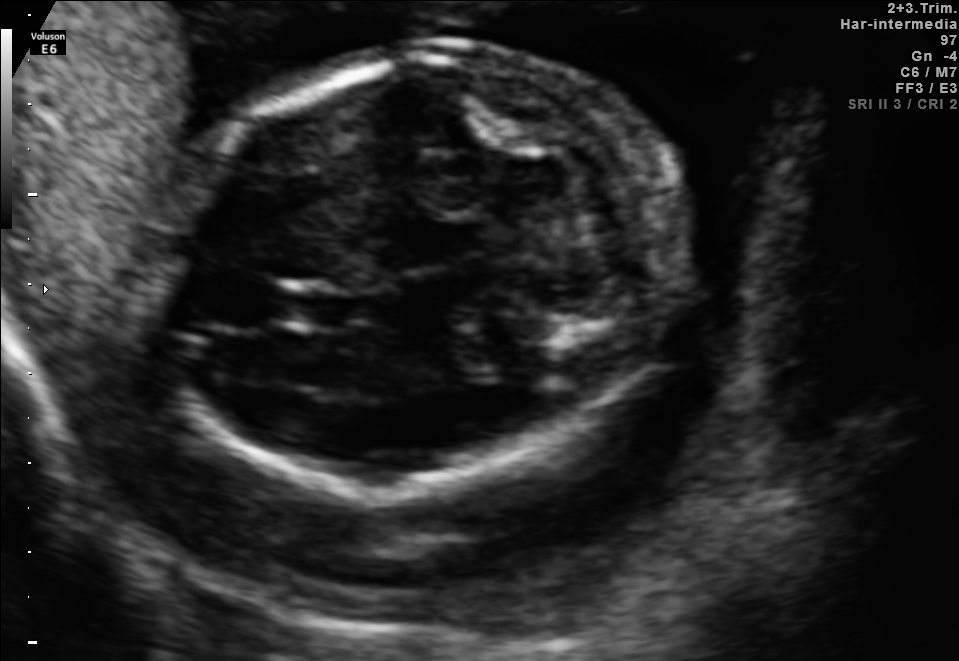
In this fetal brain, trans-cerebellum plane, give the bounding box of the fetal head.

[146,54,685,485]